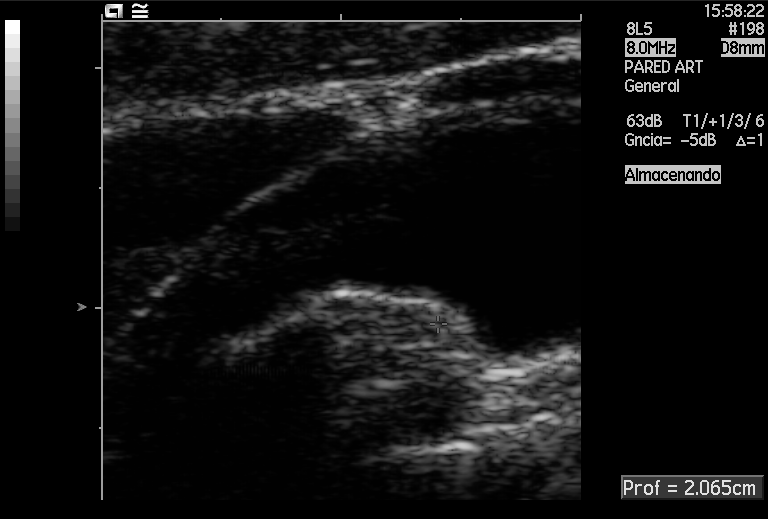
Identify the standard plane in this ultrasound image: fetal abdomen, fetal brain, fetal femur, fetal thorax, maternal cervix, or other. If it's fetal brain and one of the three standard brain planes (trans-thalamic, trans-cerebellum, trans-ventricular), name which.

Other